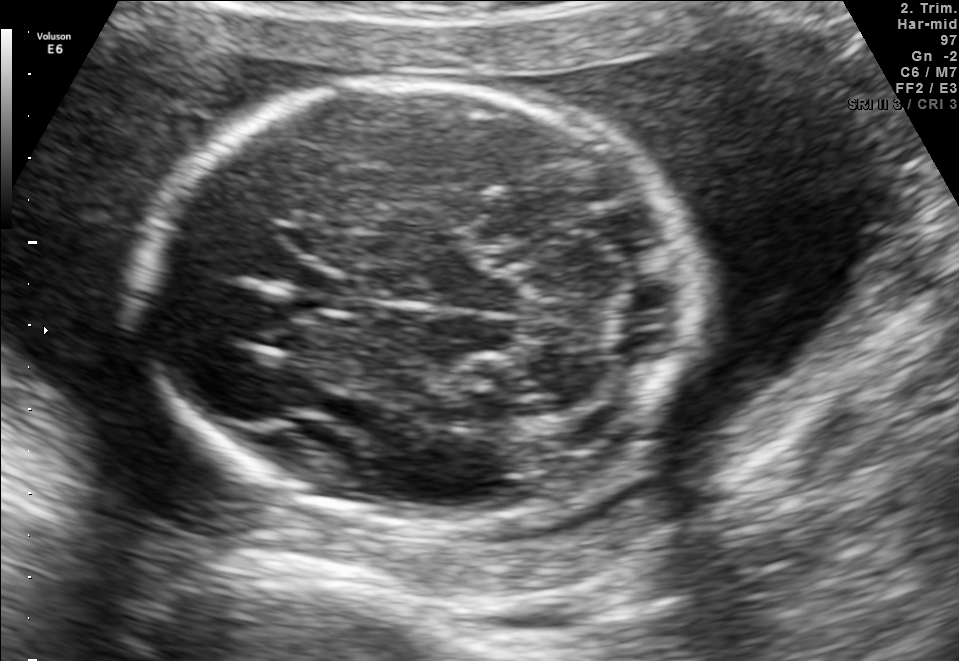
In this fetal brain, trans-cerebellum plane, give bounding boxes for the head outline, cavum septum pellucidum (CSP), and lateral ventricle (LV), where visible.

Head: [142,77,691,528]